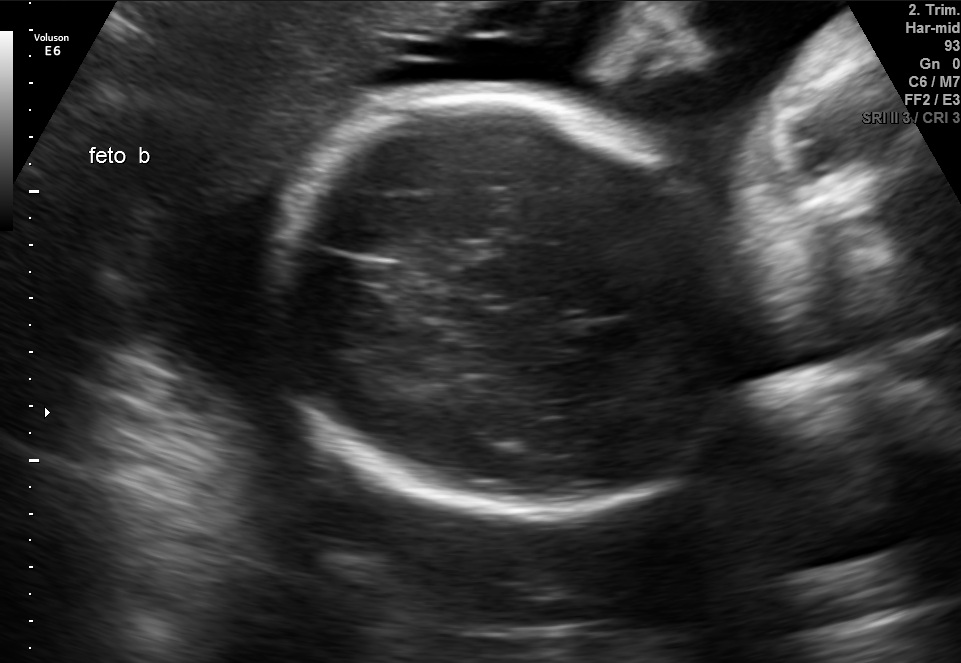
Fetal brain, trans-thalamic plane. Locate the fetal head.

Head: [272,95,752,520]